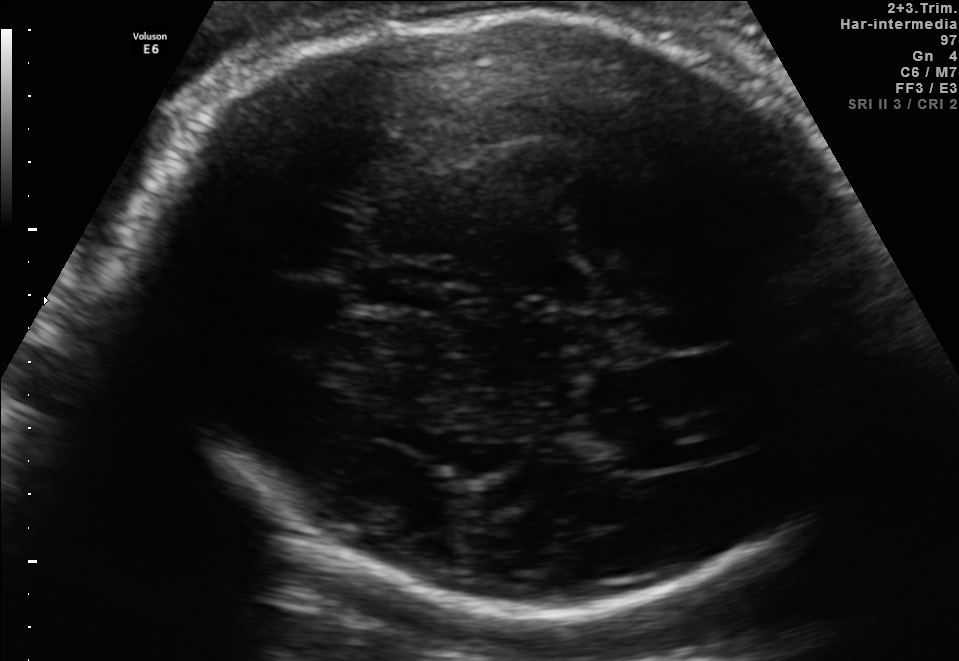
Fetal brain, trans-thalamic plane. Where is the lateral ventricle?

Lateral ventricle bounding box: [593,421,711,476]